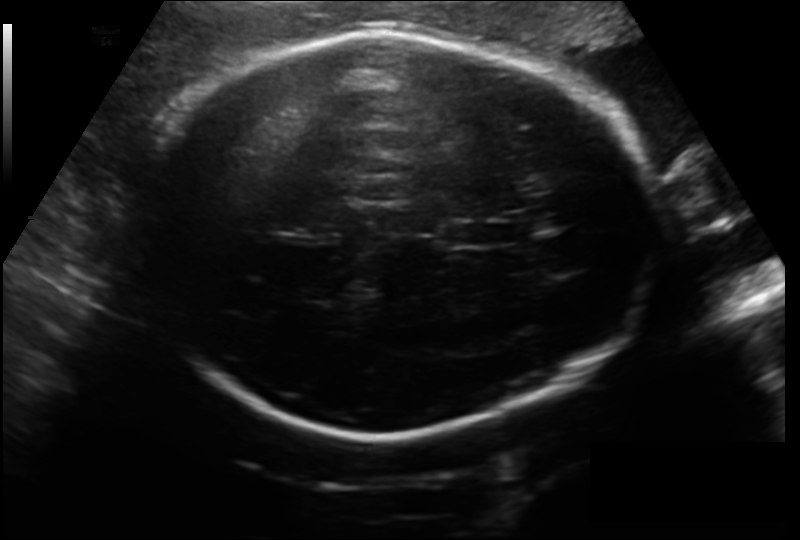
Estimate the fetal head circumference from this 2D ultrasound.

Head circumference: 290.8 mm (image width 158.8 mm).